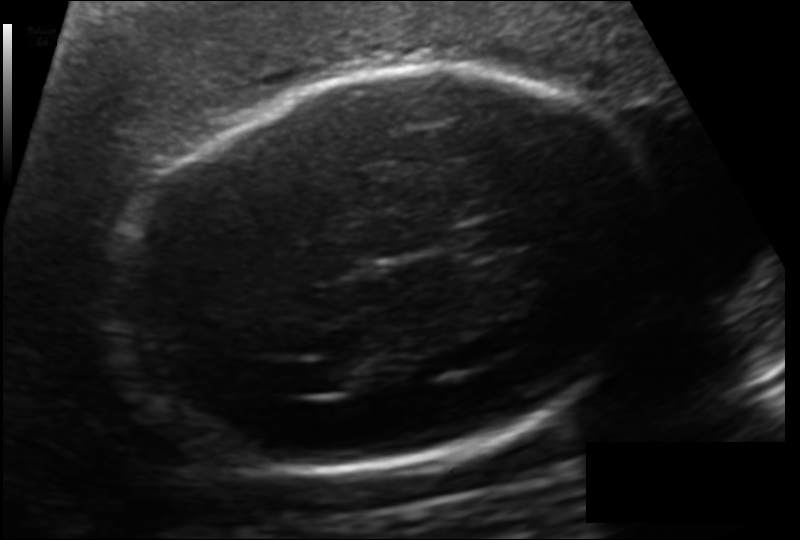
Fetal head ultrasound. Image width: 120.9 mm. Locate the fetal head.

Head: [110,69,657,471]